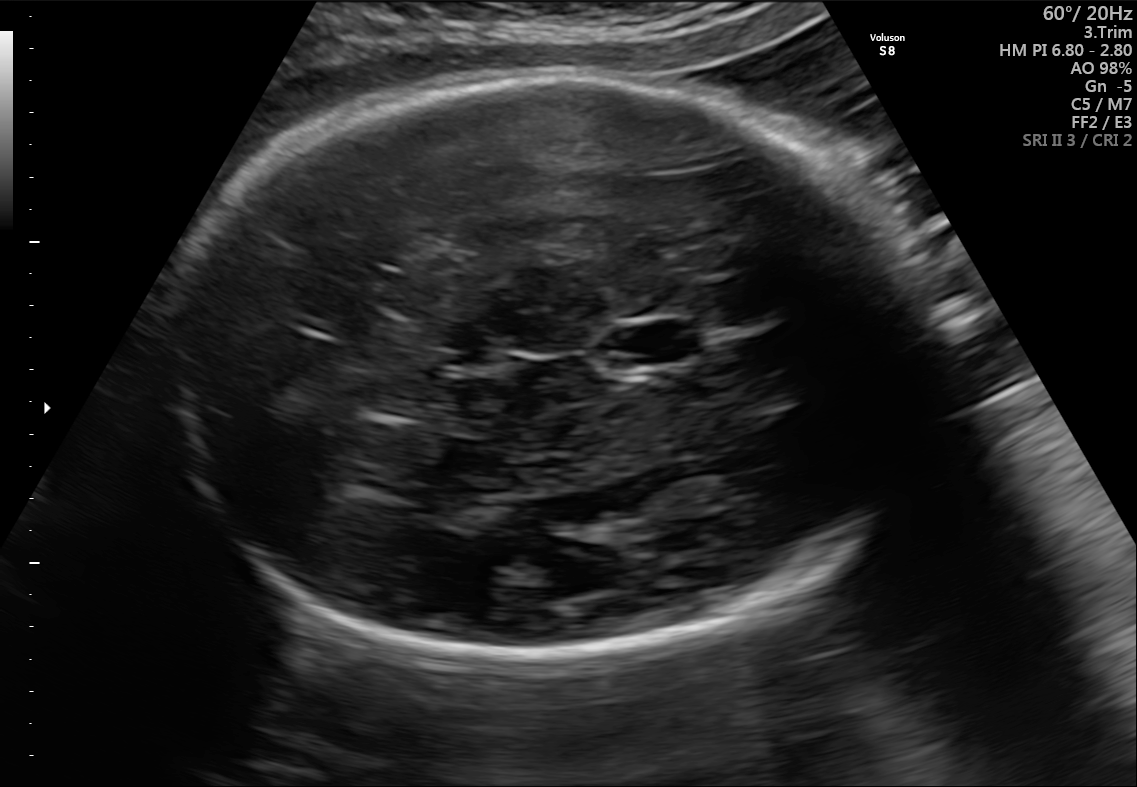
Fetal brain, trans-thalamic plane. Locate the fetal head.

Head: [155,74,944,663]